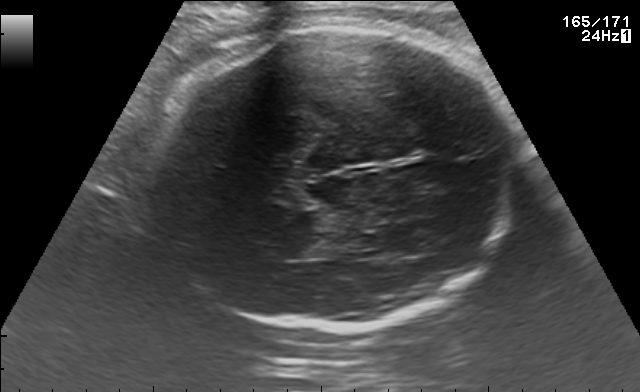
In this fetal brain, trans-thalamic plane, give the bounding box of the fetal head.

[142,21,515,332]